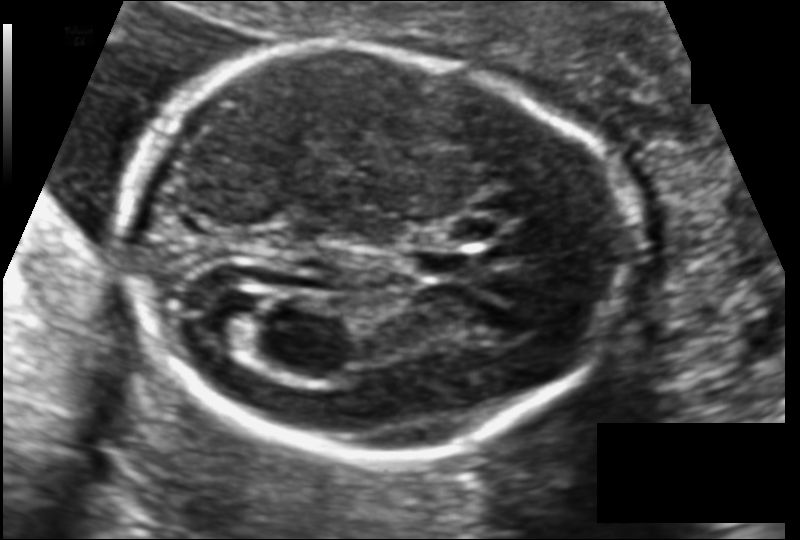
Fetal head ultrasound. Image width: 93.1 mm. Locate the fetal head and, if visible, the cavum septum pellucidum (CSP) and lateral ventricle (LV). Give bounding boxes as [x1,y1,x2,y2].

Head: [123,49,622,458]
CSP: [409,248,473,278]
Lateral ventricle: [189,282,271,356]